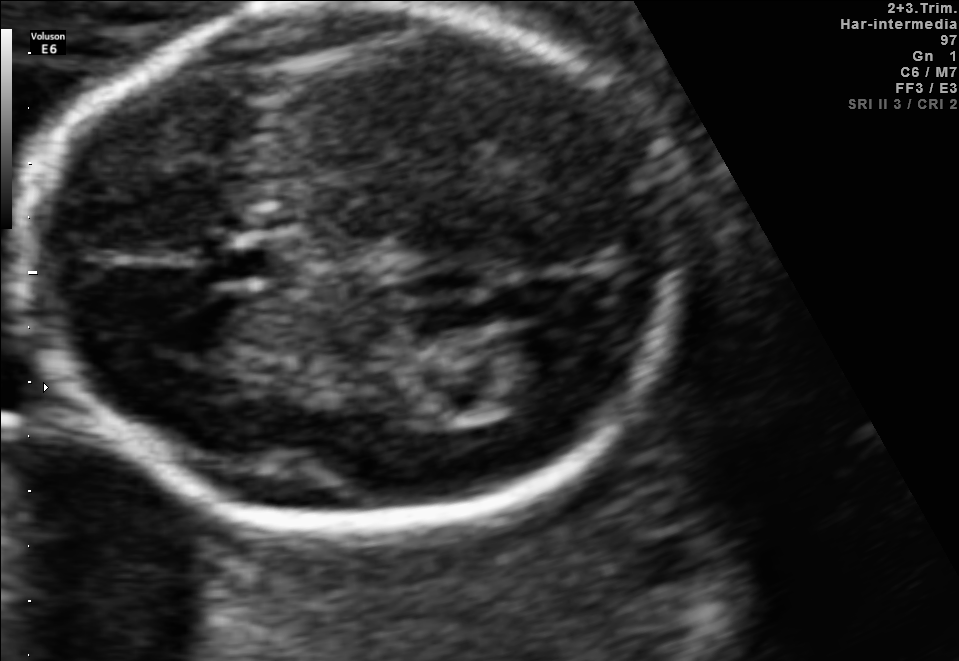
Fetal brain, trans-thalamic plane. Locate the lateral ventricle.

Lateral ventricle: [475,326,581,410]